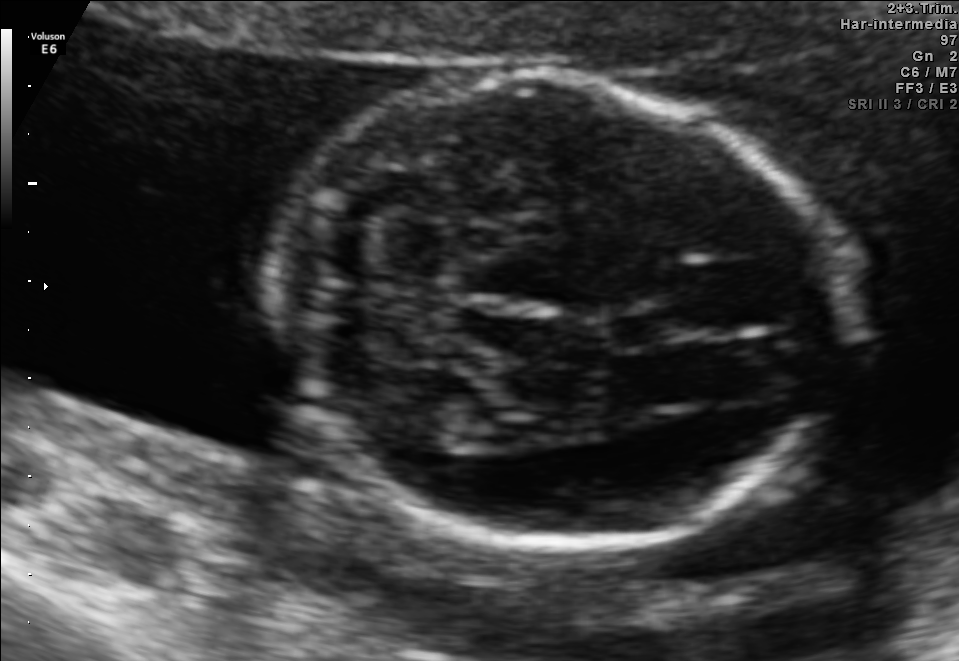
In this fetal brain, trans-cerebellum plane, give the bounding box of the fetal head.

[267,78,842,543]